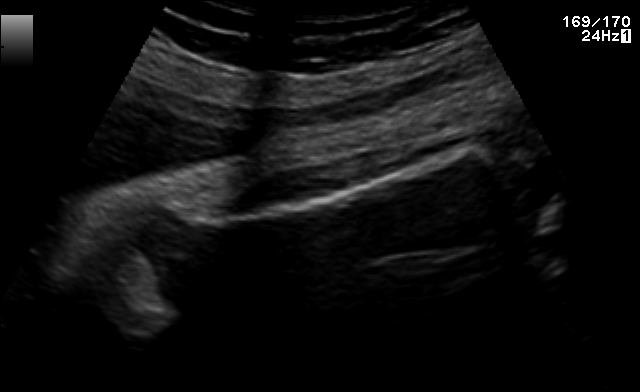
Identify the standard plane in this ultrasound image: fetal abdomen, fetal brain, fetal femur, fetal thorax, maternal cervix, or other. If it's fetal brain and one of the three standard brain planes (trans-thalamic, trans-cerebellum, trans-ventricular), name which.

Fetal femur